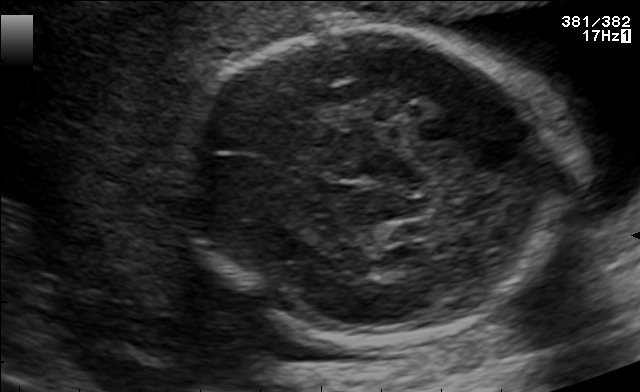
Which standard ultrasound plane is shown: fetal abdomen, fetal brain, fetal femur, fetal thorax, maternal cervix, or other? If it's fetal brain and one of the three standard brain planes (trans-thalamic, trans-cerebellum, trans-ventricular), name which.

Fetal brain (trans-thalamic plane)